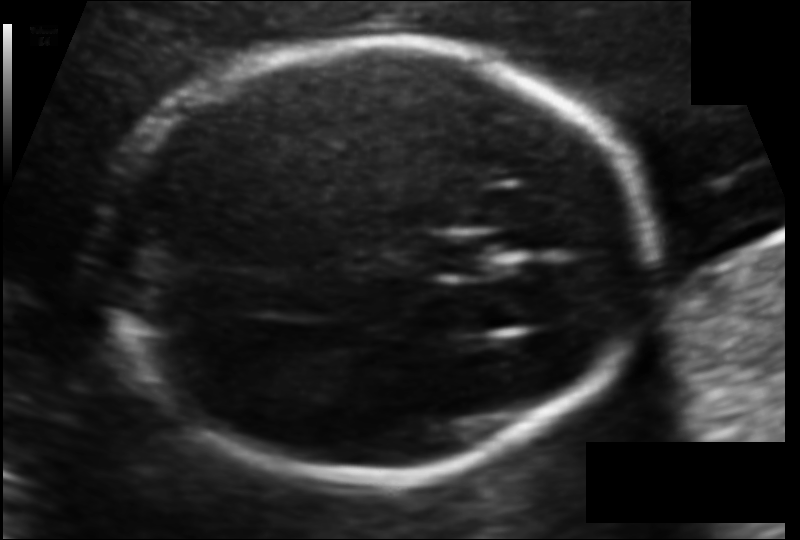
In this fetal head ultrasound, give the bounding box of the fetal head. Image width: 83.5 mm.

[105,41,650,480]